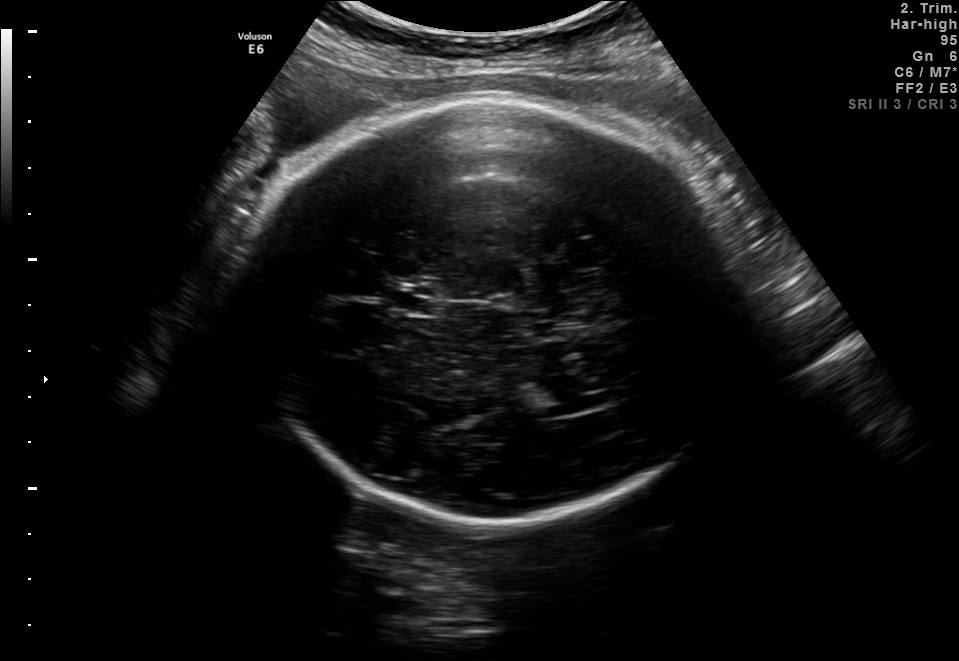
Which standard ultrasound plane is shown: fetal abdomen, fetal brain, fetal femur, fetal thorax, maternal cervix, or other? If it's fetal brain and one of the three standard brain planes (trans-thalamic, trans-cerebellum, trans-ventricular), name which.

Fetal brain (trans-ventricular plane)